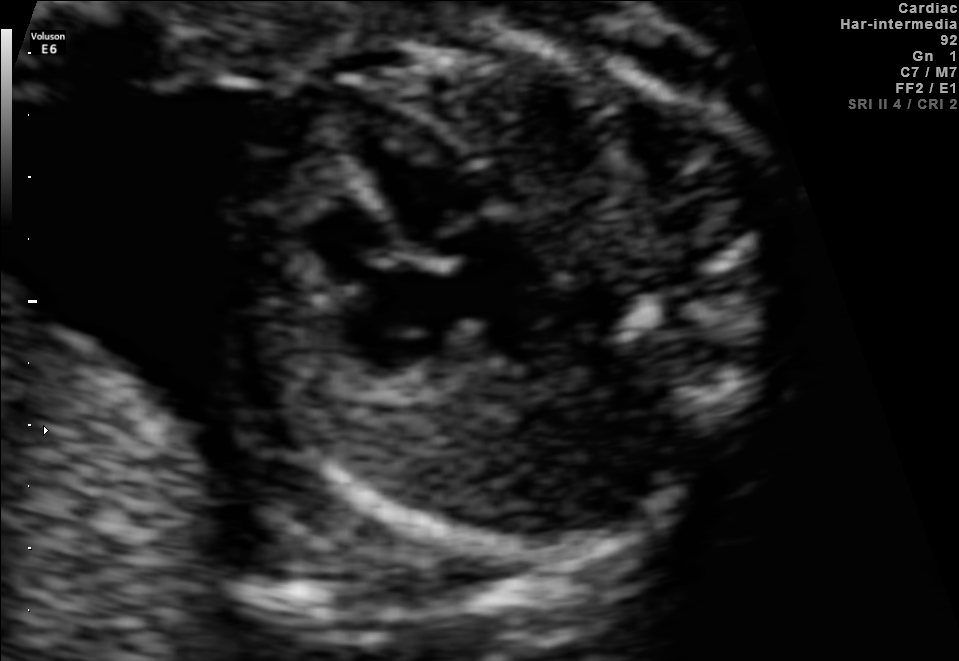
Which standard ultrasound plane is shown: fetal abdomen, fetal brain, fetal femur, fetal thorax, maternal cervix, or other? If it's fetal brain and one of the three standard brain planes (trans-thalamic, trans-cerebellum, trans-ventricular), name which.

Fetal thorax